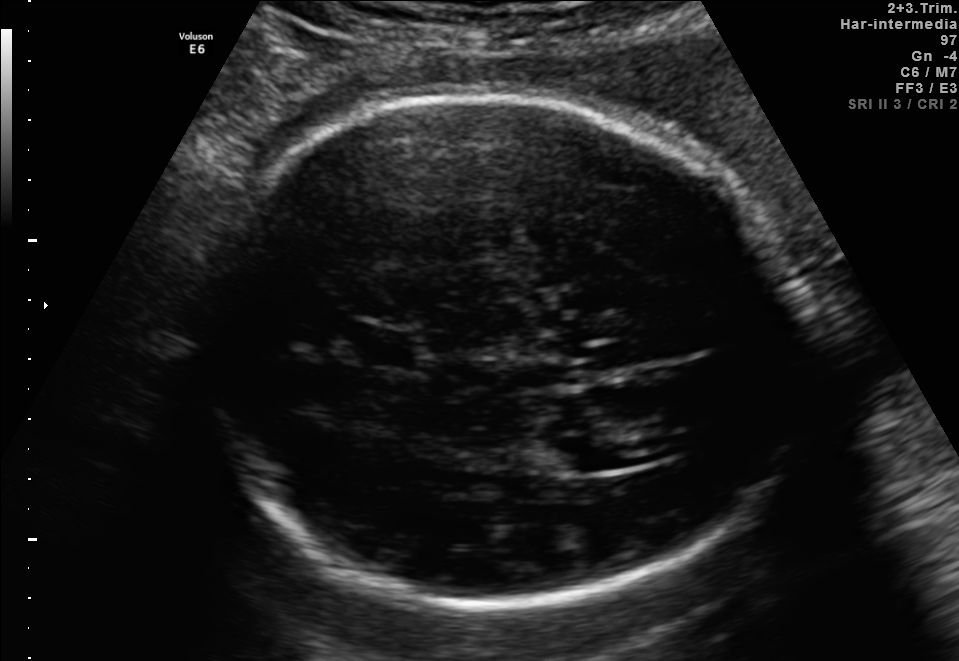
Fetal brain, trans-ventricular plane. Where is the fetal head?

Head bounding box: [187,87,824,616]